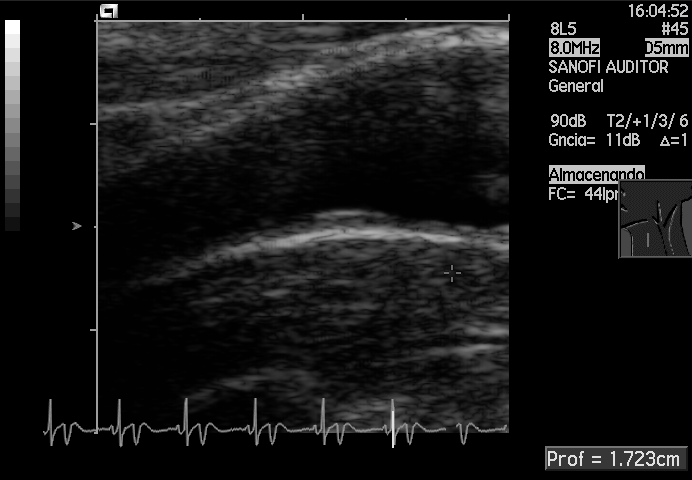
Which standard ultrasound plane is shown: fetal abdomen, fetal brain, fetal femur, fetal thorax, maternal cervix, or other? If it's fetal brain and one of the three standard brain planes (trans-thalamic, trans-cerebellum, trans-ventricular), name which.

Other